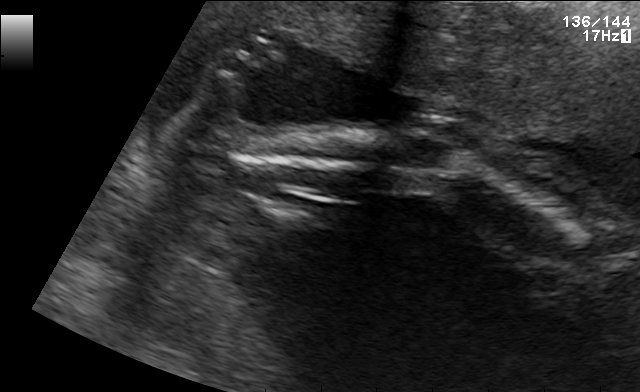
This is a 2D ultrasound frame. Does it show fetal abdomen, fetal brain, fetal femur, fetal thorax, maternal cervix, or other? If it's fetal brain and one of the three standard brain planes (trans-thalamic, trans-cerebellum, trans-ventricular), name which.

Fetal femur